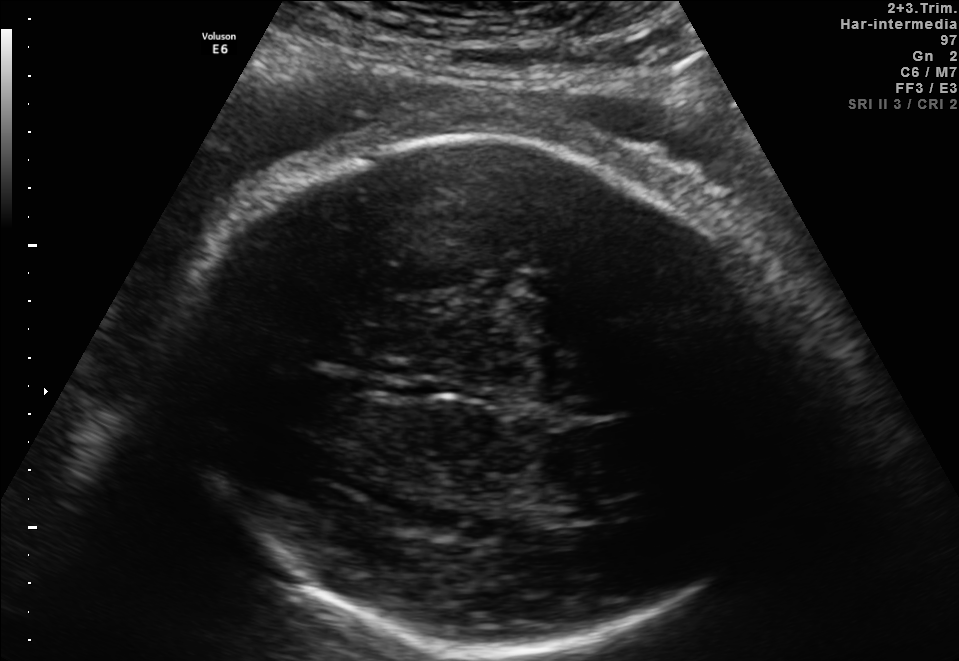
Fetal brain, trans-thalamic plane. Locate the fetal head.

Head: [178,136,791,651]